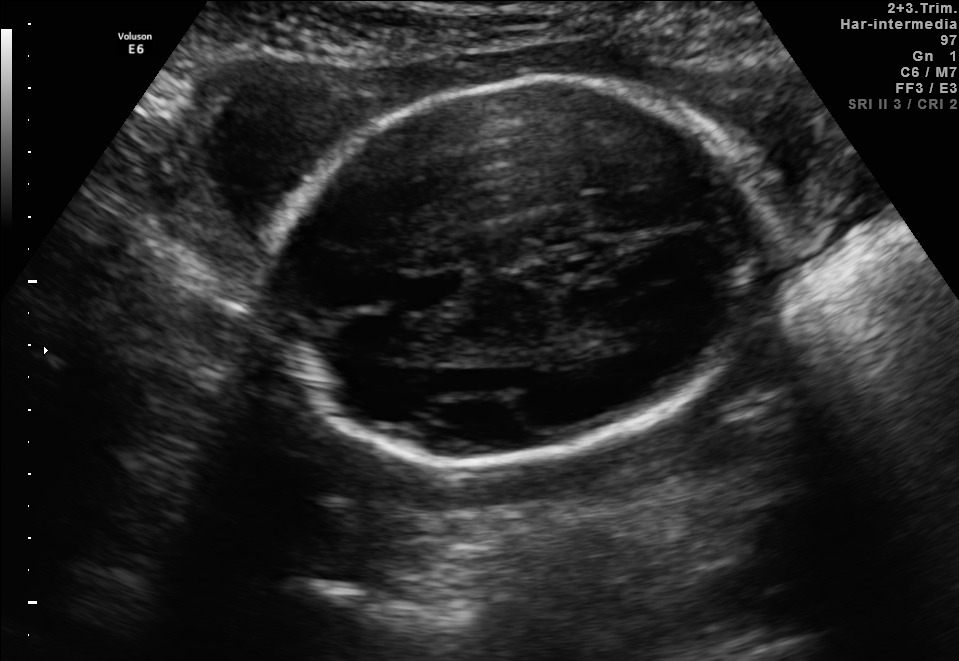
Fetal brain, trans-thalamic plane. Give [x1,y1,x2,y2] bounding boxes for each visible structure among: fetal head, CSP, LV.

Head: [264,80,763,469]
CSP: [396,271,459,305]